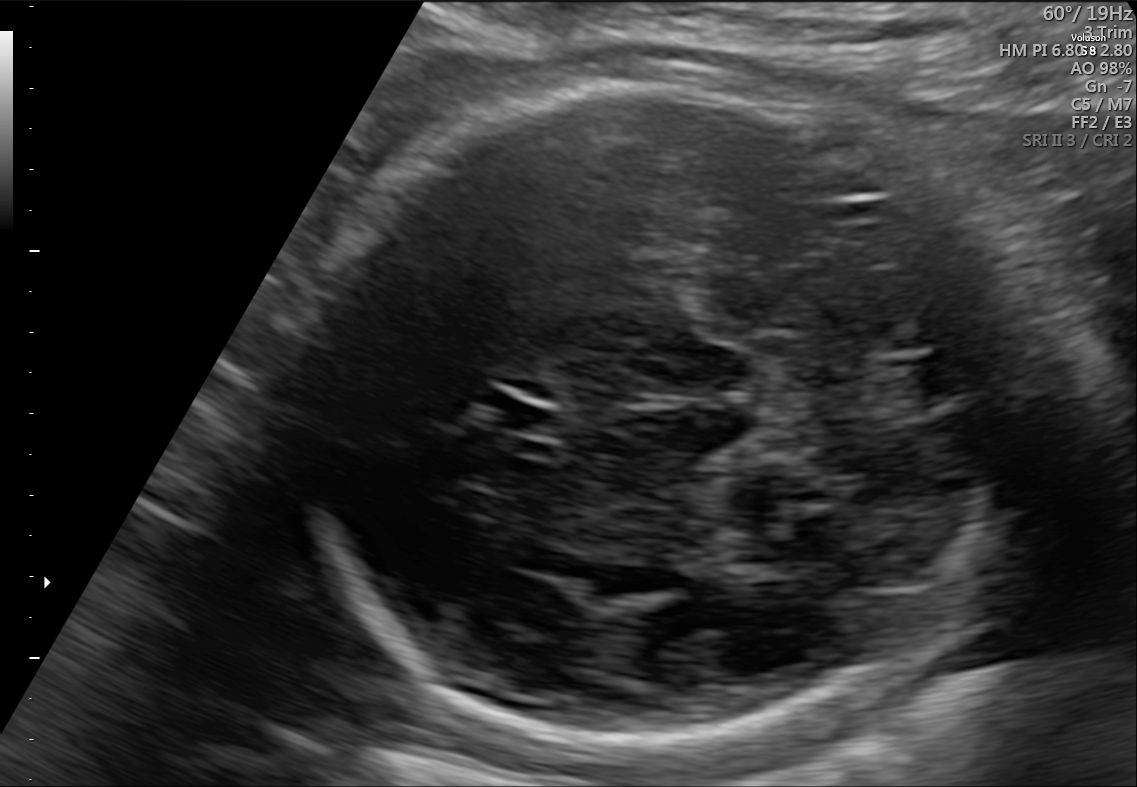
In this fetal brain, trans-cerebellum plane, give bounding boxes for the head outline, cavum septum pellucidum (CSP), and lateral ventricle (LV), where visible.

Head: [302,83,982,756]
CSP: [478,385,562,445]